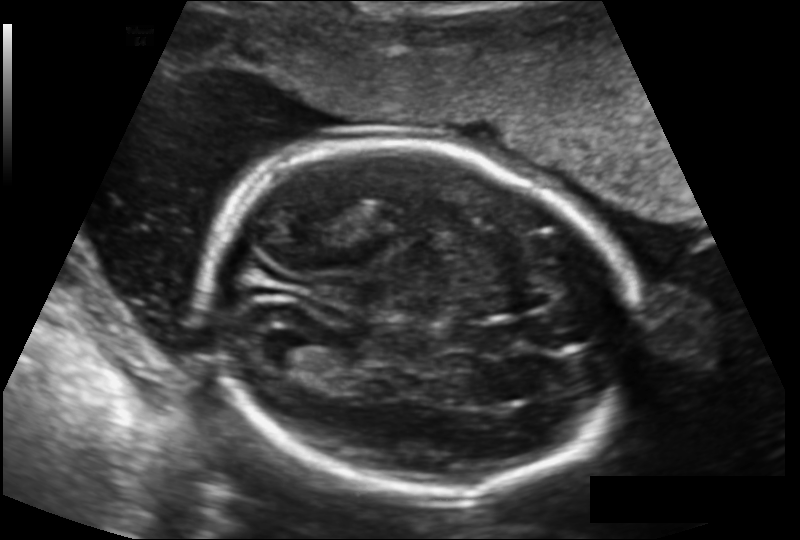
Fetal head ultrasound. Image width: 114.2 mm. Where is the fetal head?

Head bounding box: [204,141,634,495]